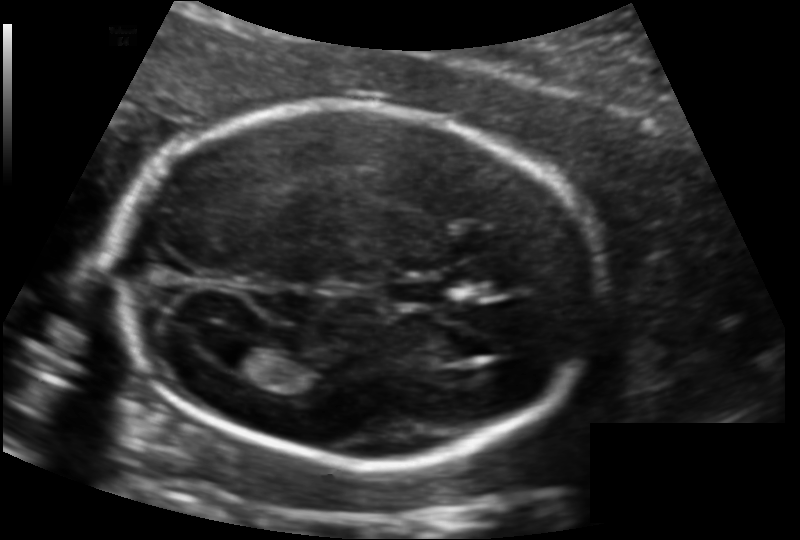
Fetal head ultrasound. Image width: 107.1 mm. Where is the lateral ventricle?

Lateral ventricle bounding box: [214,338,280,382]